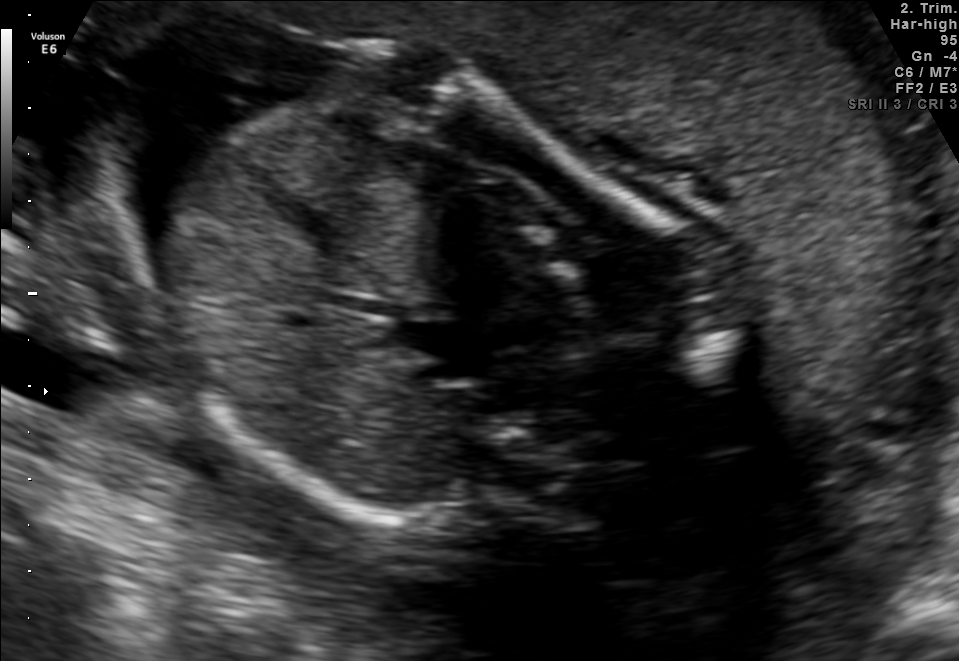
Identify the standard plane in this ultrasound image: fetal abdomen, fetal brain, fetal femur, fetal thorax, maternal cervix, or other. If it's fetal brain and one of the three standard brain planes (trans-thalamic, trans-cerebellum, trans-ventricular), name which.

Other